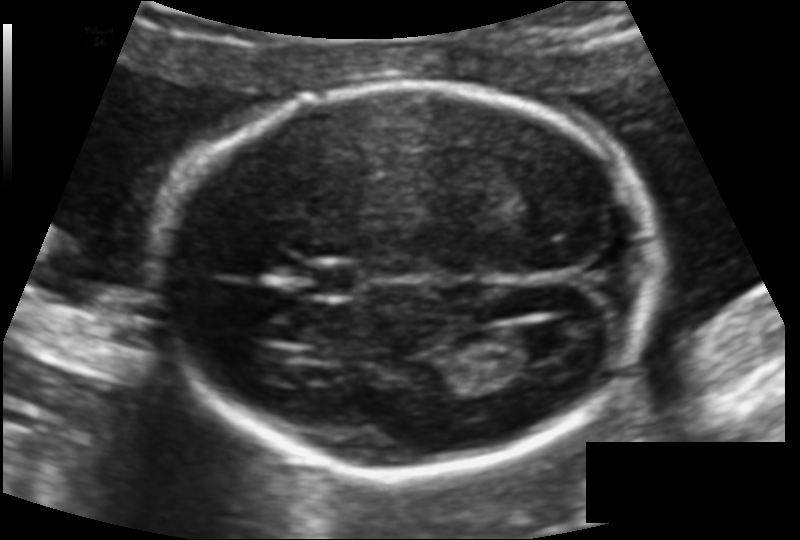
Fetal head ultrasound. Image width: 93.9 mm. Where is the fetal head?

Head bounding box: [162,83,653,472]